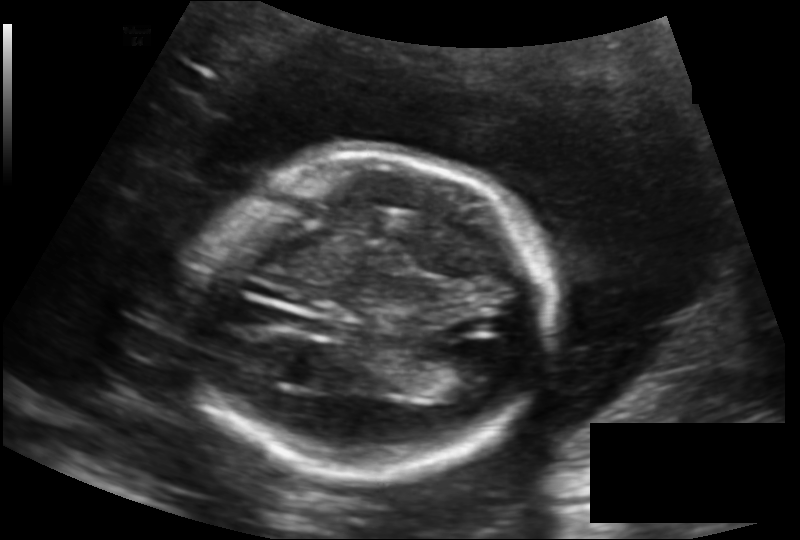
In this fetal head ultrasound, give the bounding box of the fetal head. Image width: 122.9 mm.

[189,154,550,471]